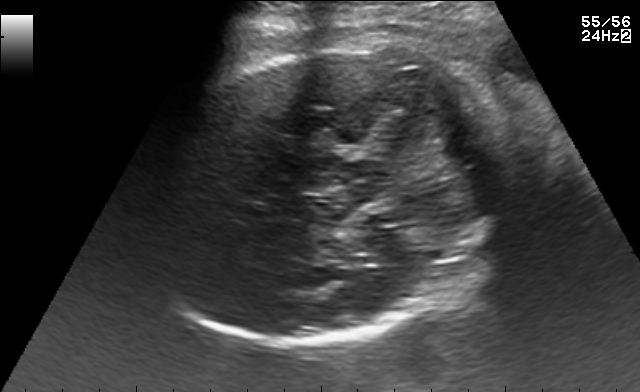
Classify this ultrasound image as one of these — fetal abdomen, fetal brain, fetal femur, fetal thorax, maternal cervix, or other. If it's fetal brain and one of the three standard brain planes (trans-thalamic, trans-cerebellum, trans-ventricular), name which.

Fetal brain (trans-cerebellum plane)